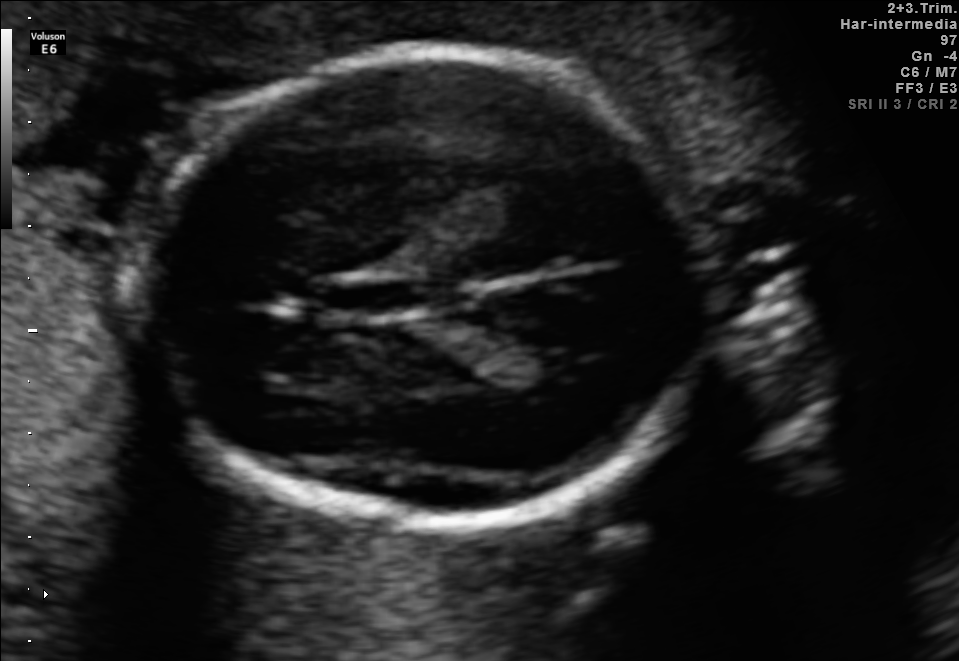
Fetal brain, trans-thalamic plane. Where is the fetal head?

Head bounding box: [127,53,708,514]